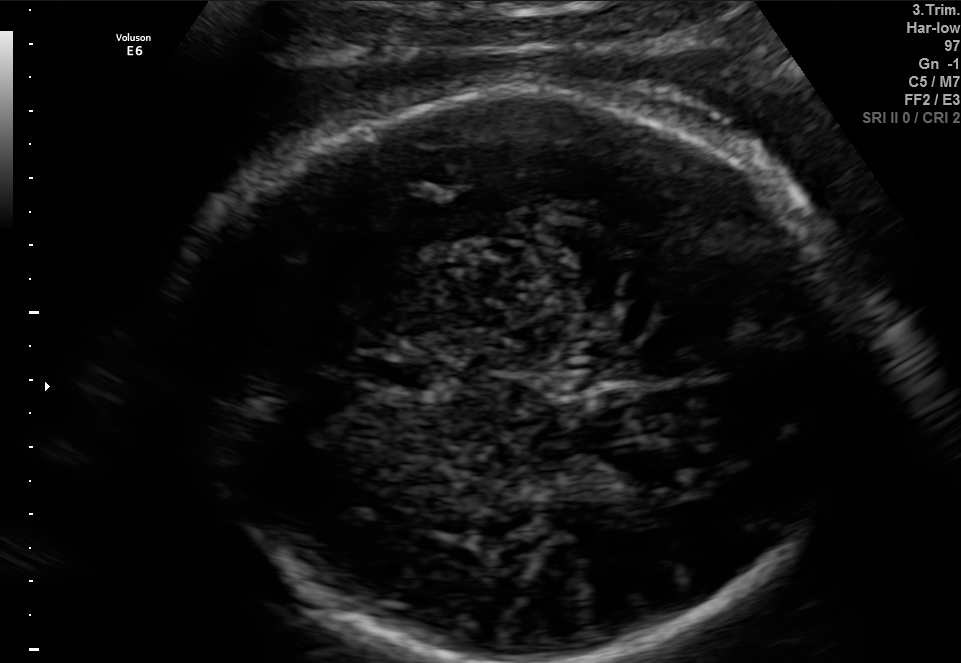
In this fetal brain, trans-thalamic plane, give bounding boxes for the head outline, cavum septum pellucidum (CSP), and lateral ventricle (LV), where visible.

Head: [163,95,864,660]
CSP: [364,353,441,394]